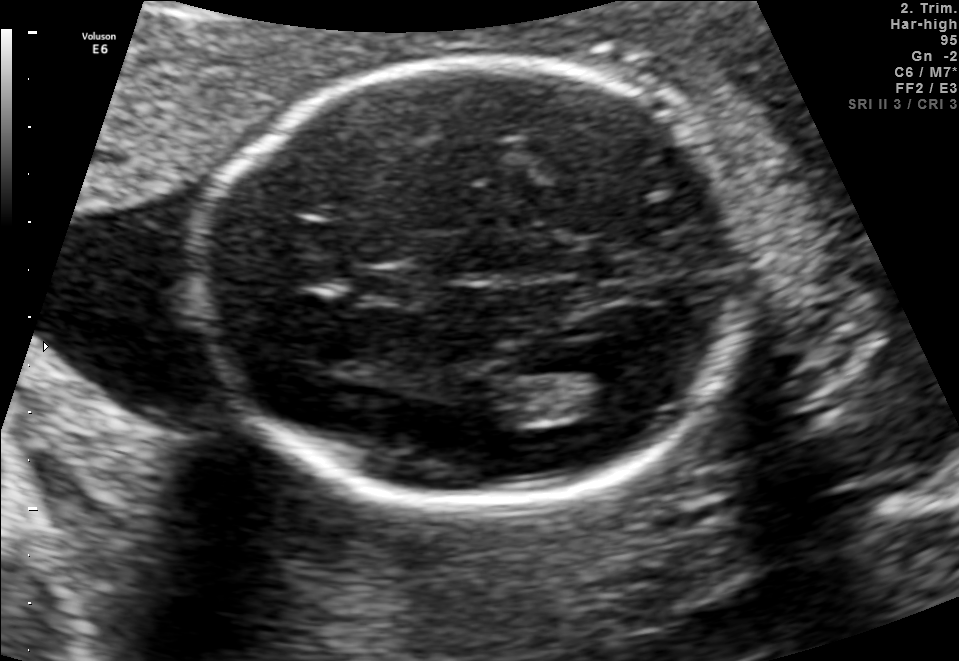
In this fetal brain, trans-thalamic plane, give bounding boxes for the head outline, cavum septum pellucidum (CSP), and lateral ventricle (LV), where visible.

Head: [201,59,746,502]
CSP: [351,268,420,303]
Lateral ventricle: [554,360,655,422]